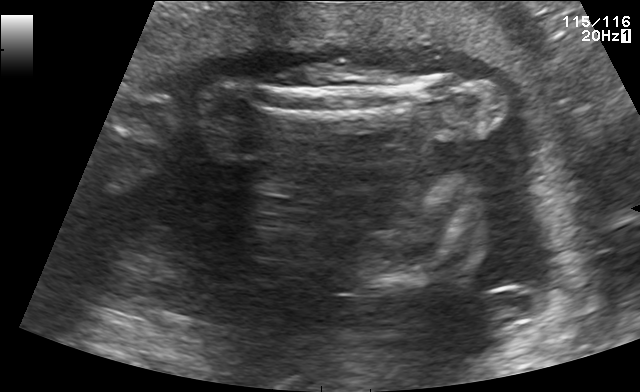
Which standard ultrasound plane is shown: fetal abdomen, fetal brain, fetal femur, fetal thorax, maternal cervix, or other? If it's fetal brain and one of the three standard brain planes (trans-thalamic, trans-cerebellum, trans-ventricular), name which.

Other